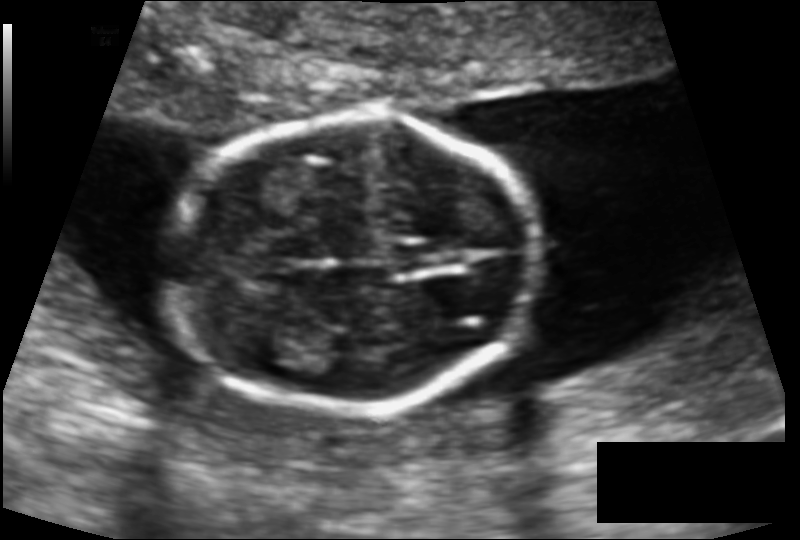
Fetal head ultrasound. Image width: 89.5 mm. Locate the cavum septum pellucidum.

CSP: [392,243,437,272]